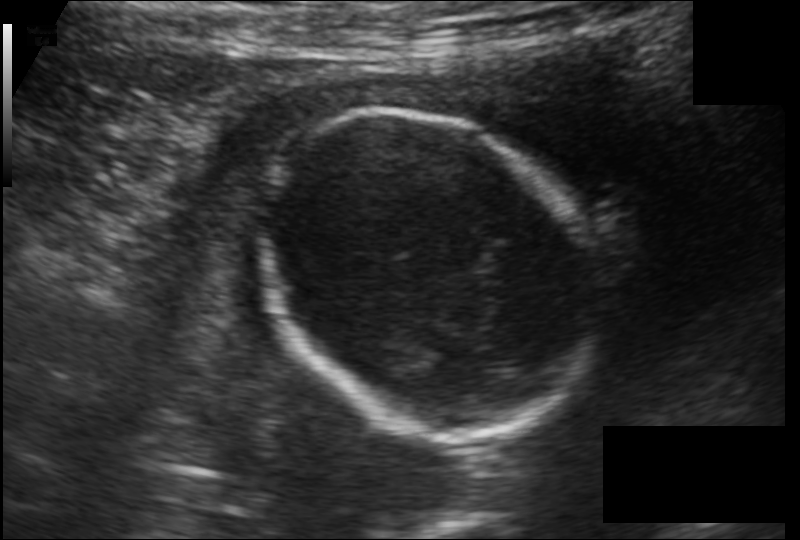
Estimate the fetal head circumference from this 2D ultrasound. Image width: 116.2 mm.

Head circumference: 155.6 mm.